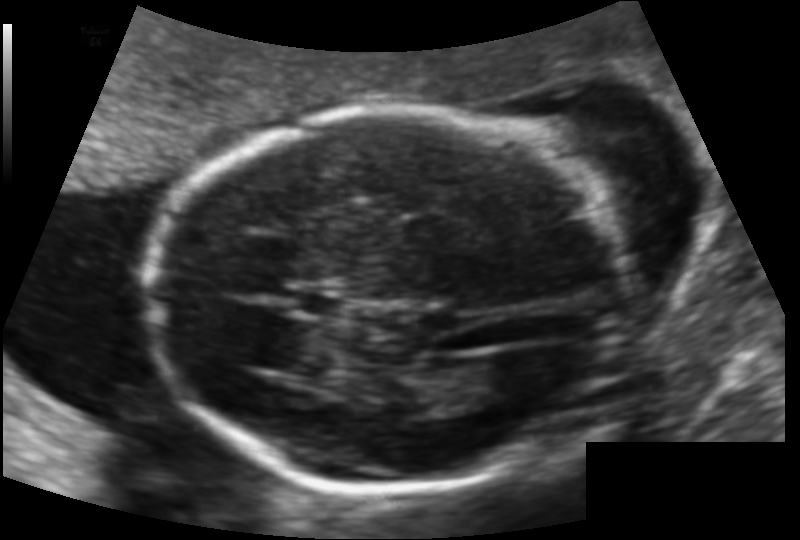
Fetal head ultrasound. Image width: 94.5 mm. Locate the fetal head and, if visible, the cavum septum pellucidum (CSP) and lateral ventricle (LV). Give bounding boxes as [x1,y1,x2,y2].

Head: [150,109,620,491]
CSP: [292,288,343,319]
Lateral ventricle: [469,350,545,410]